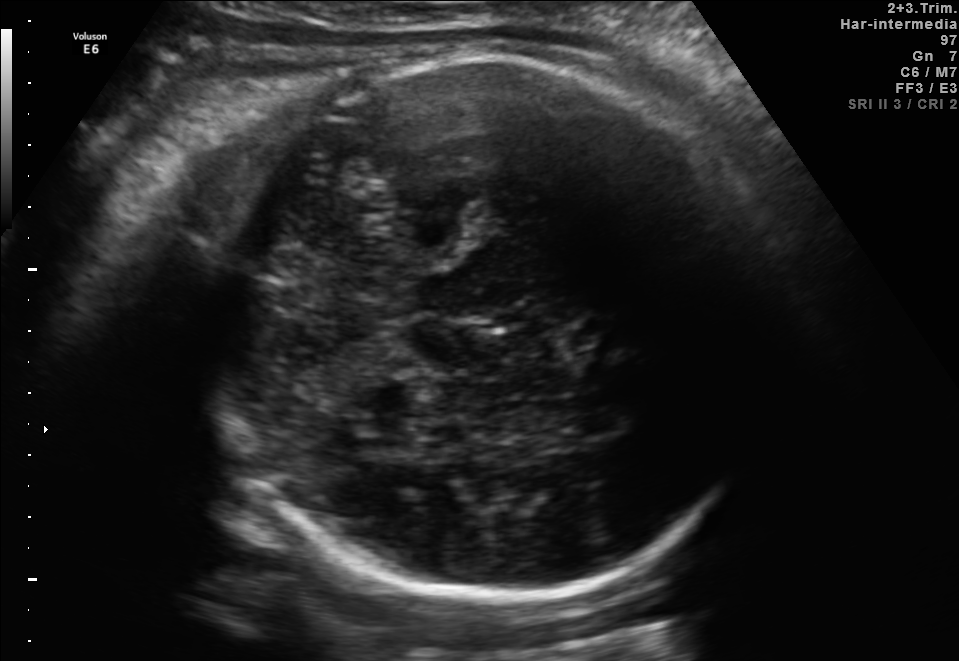
In this fetal brain, trans-cerebellum plane, give the bounding box of the fetal head.

[214,57,769,602]